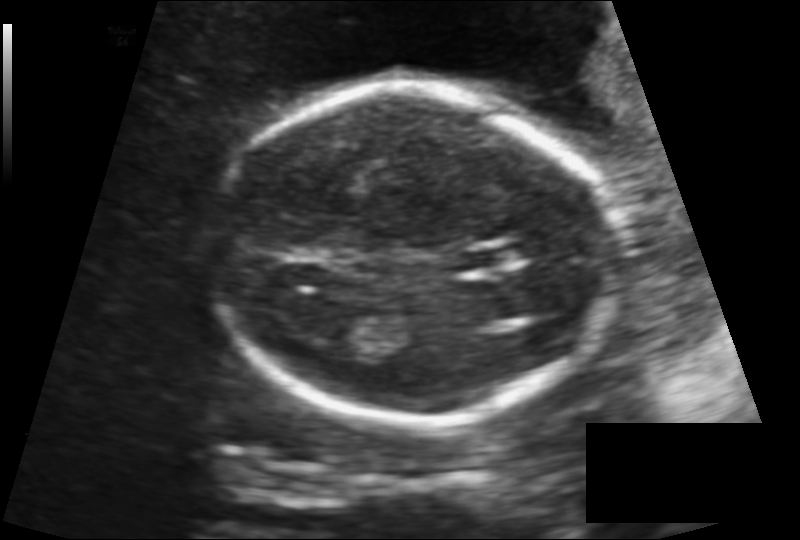
In this fetal head ultrasound, give the bounding box of the lateral ventricle. Image width: 110.1 mm.

[314,299,376,346]